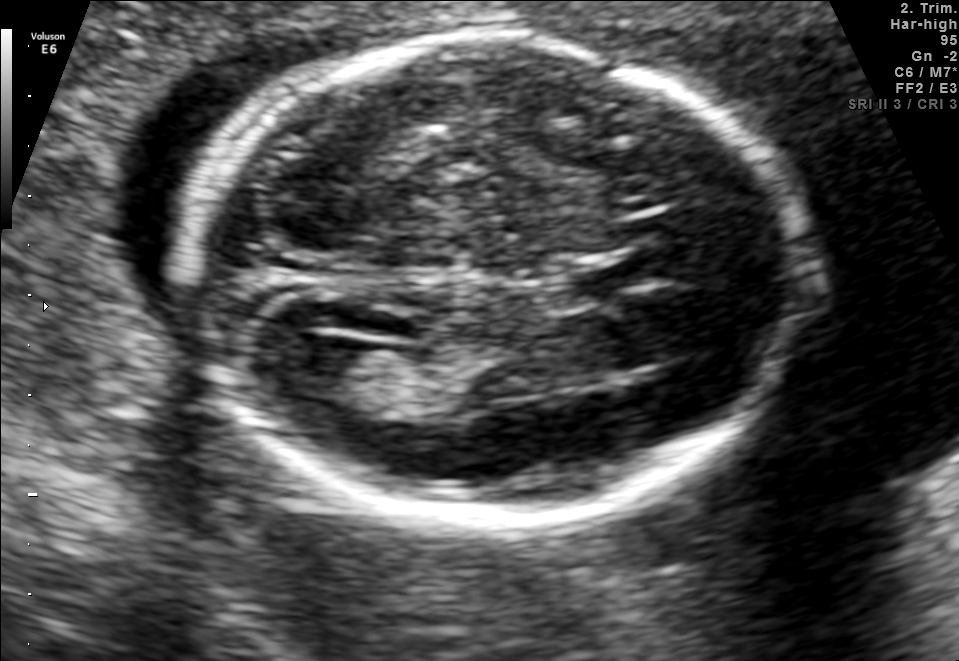
In this fetal brain, trans-ventricular plane, give the bounding box of the cavum septum pellucidum.

[530,238,668,314]